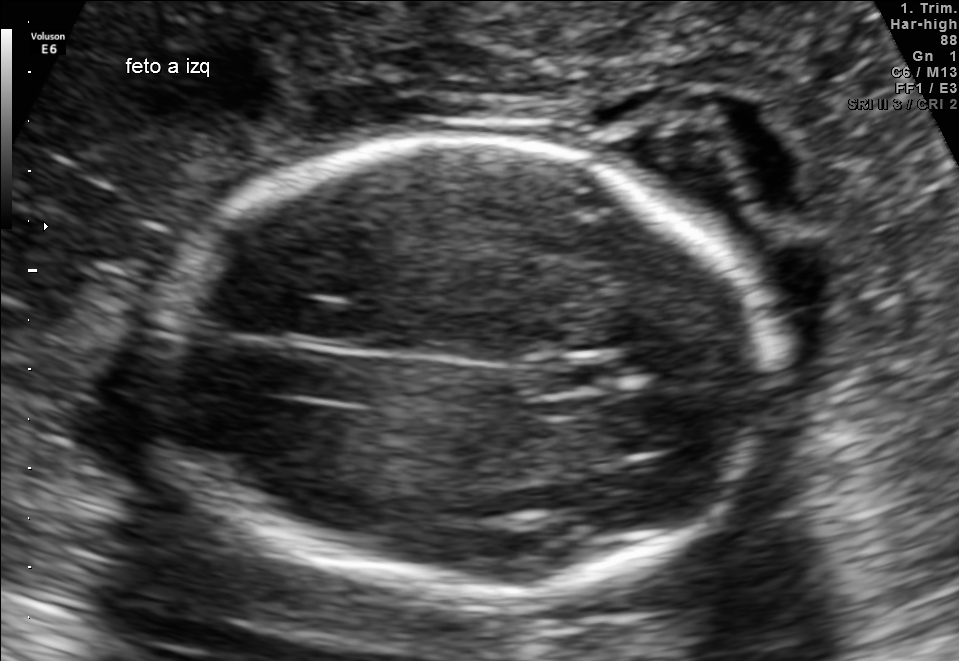
Fetal brain, trans-thalamic plane. Give [x1,y1,x2,y2] bounding boxes for each visible structure among: fetal head, CSP, LV.

Head: [151,140,776,593]
CSP: [540,355,616,394]